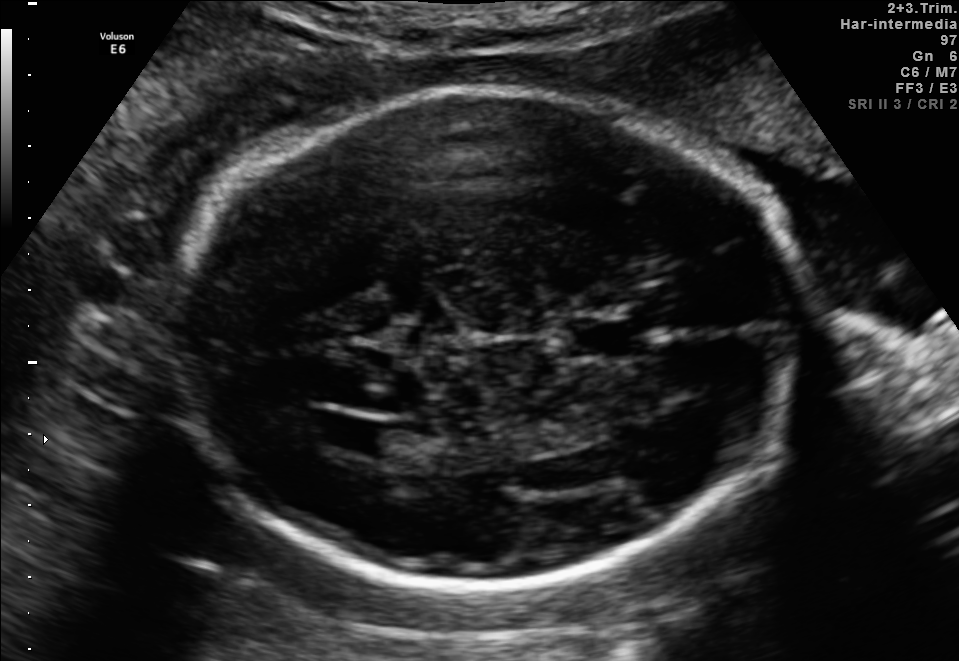
Fetal brain, trans-ventricular plane. Locate the lateral ventricle.

Lateral ventricle: [320,411,383,458]